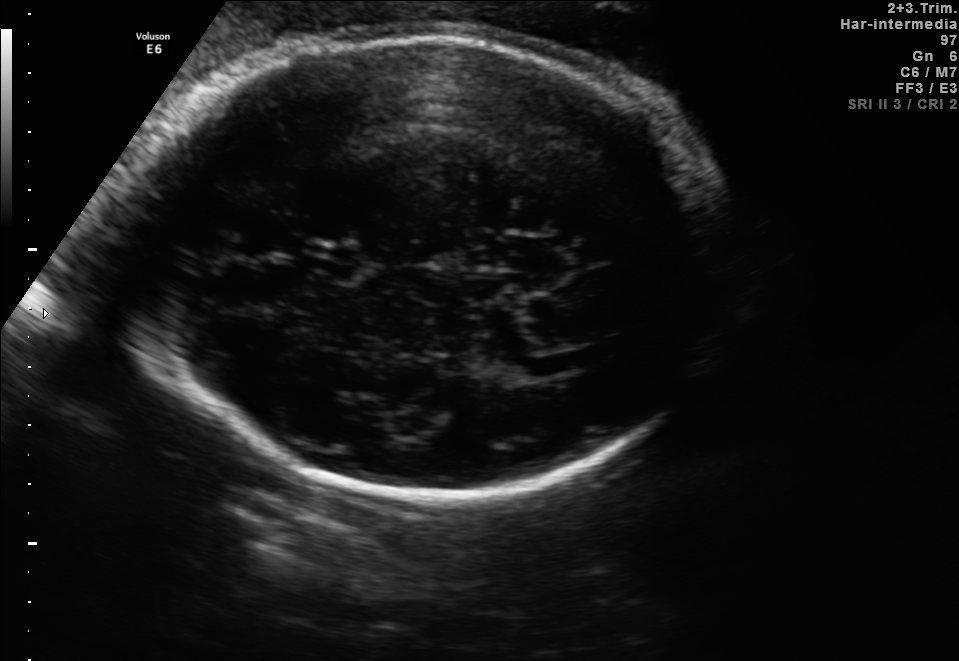
Which standard ultrasound plane is shown: fetal abdomen, fetal brain, fetal femur, fetal thorax, maternal cervix, or other? If it's fetal brain and one of the three standard brain planes (trans-thalamic, trans-cerebellum, trans-ventricular), name which.

Fetal brain (trans-thalamic plane)